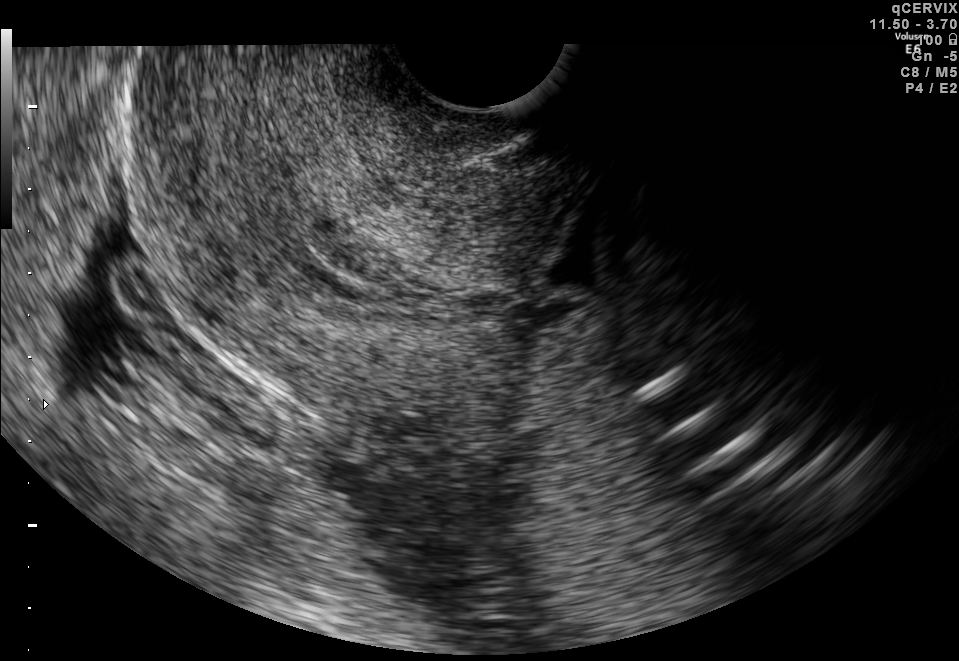
Classify this ultrasound image as one of these — fetal abdomen, fetal brain, fetal femur, fetal thorax, maternal cervix, or other. If it's fetal brain and one of the three standard brain planes (trans-thalamic, trans-cerebellum, trans-ventricular), name which.

Maternal cervix